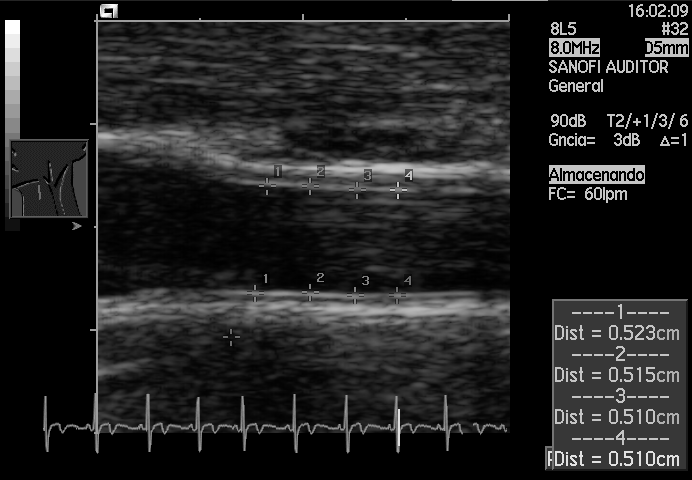
Identify the standard plane in this ultrasound image: fetal abdomen, fetal brain, fetal femur, fetal thorax, maternal cervix, or other. If it's fetal brain and one of the three standard brain planes (trans-thalamic, trans-cerebellum, trans-ventricular), name which.

Other